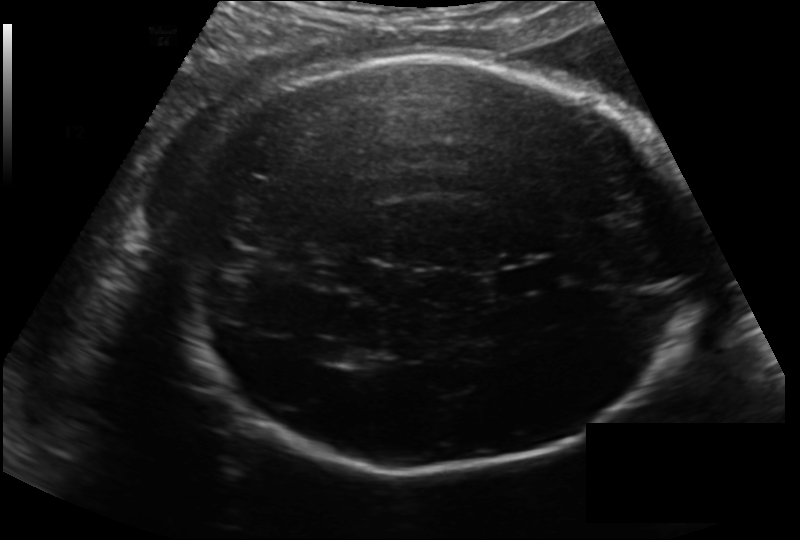
In this fetal head ultrasound, give the bounding box of the fetal head. Image width: 146.5 mm.

[171,56,699,468]